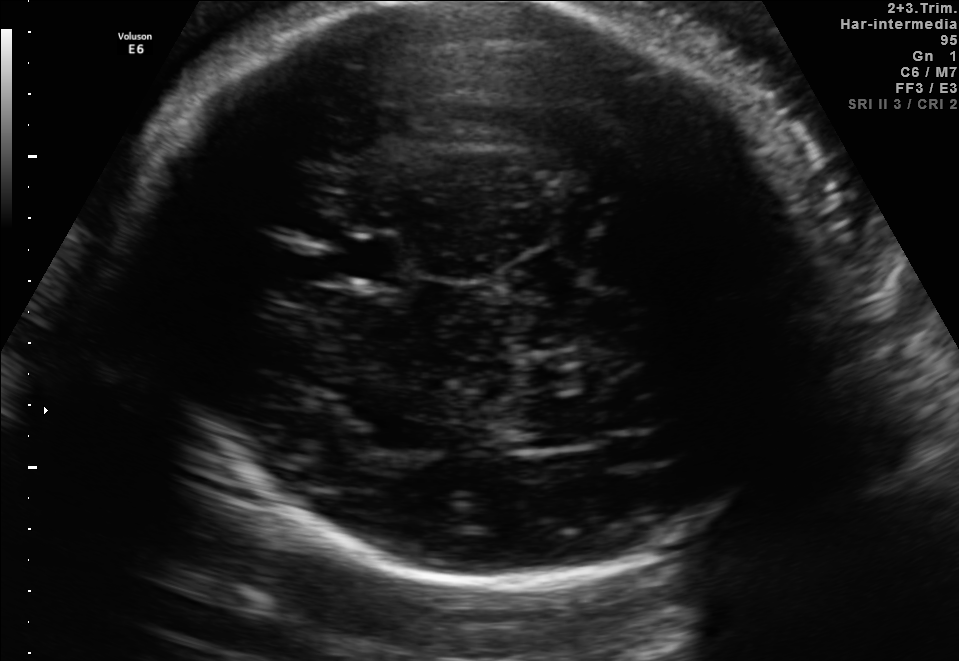
Fetal brain, trans-thalamic plane. Give [x1,y1,x2,y2] bounding boxes for each visible structure among: fetal head, CSP, LV.

Head: [122,4,833,585]
CSP: [325,233,403,287]
Lateral ventricle: [501,395,605,453]